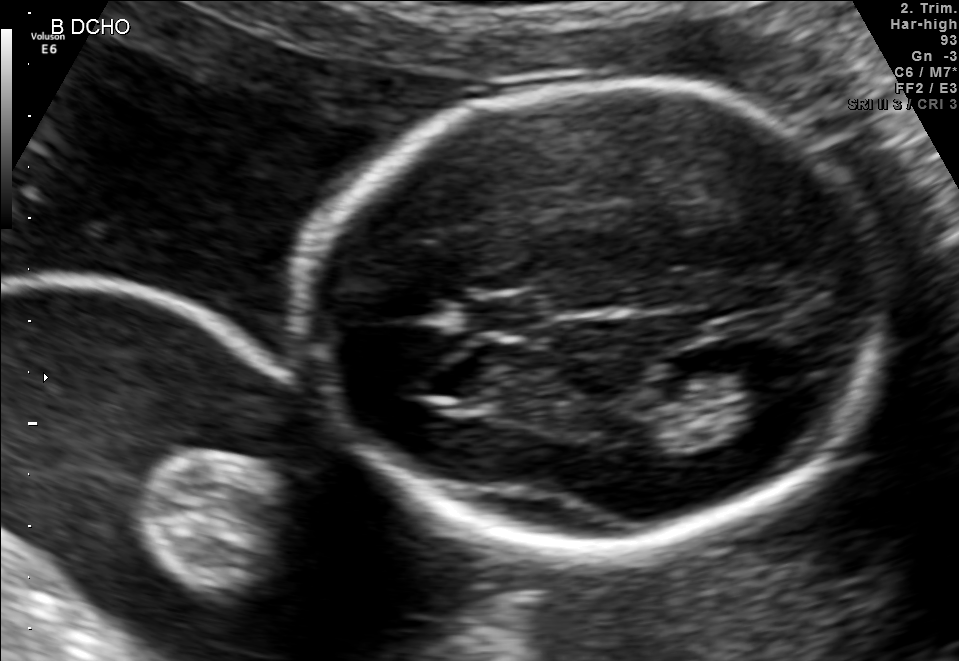
In this fetal brain, trans-thalamic plane, give bounding boxes for the head outline, cavum septum pellucidum (CSP), and lateral ventricle (LV), where visible.

Head: [297,80,892,555]
CSP: [464,293,545,335]
Lateral ventricle: [709,332,809,422]